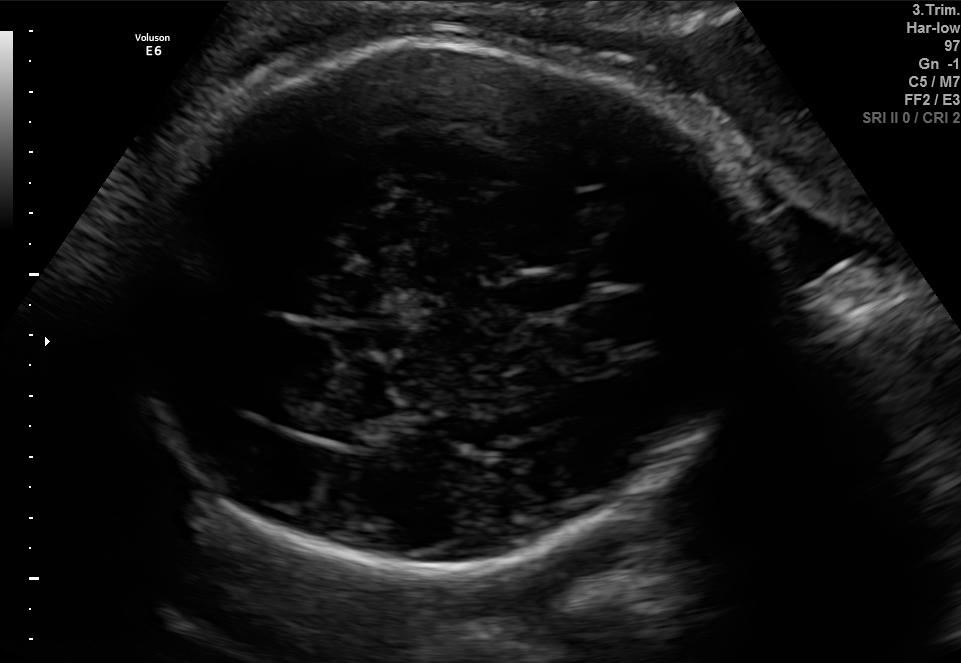
In this fetal brain, trans-ventricular plane, give the bounding box of the fetal head.

[108,35,781,582]